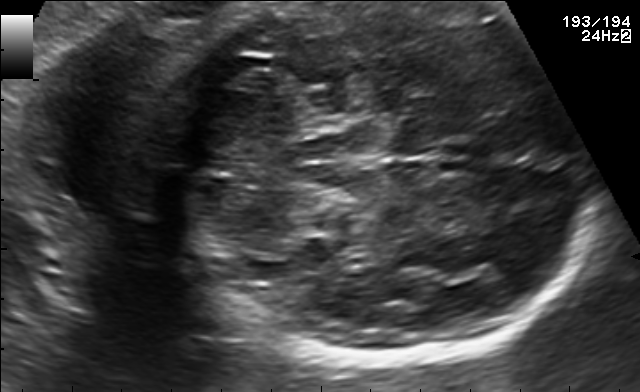
Fetal brain, trans-cerebellum plane. Locate the fetal head.

Head: [176,2,584,369]